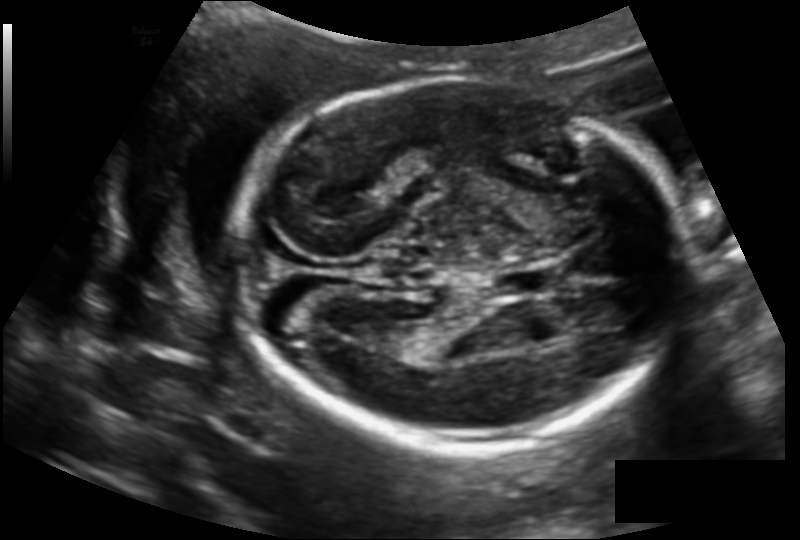
In this fetal head ultrasound, give the bounding box of the cavum septum pellucidum. Image width: 116.1 mm.

[488,263,559,302]